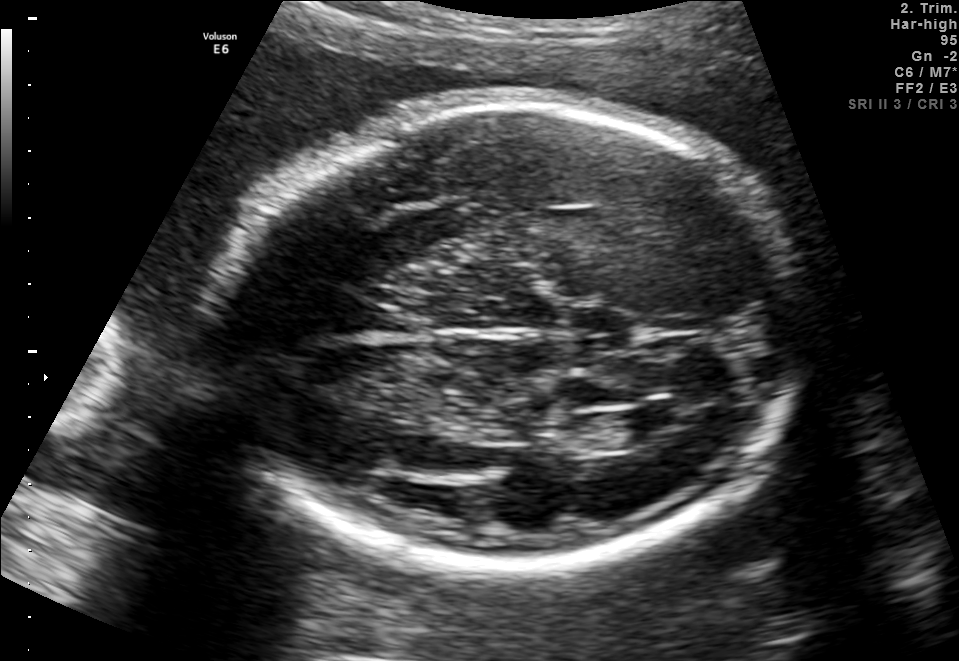
In this fetal brain, trans-ventricular plane, give the bounding box of the lateral ventricle.

[613,398,683,447]